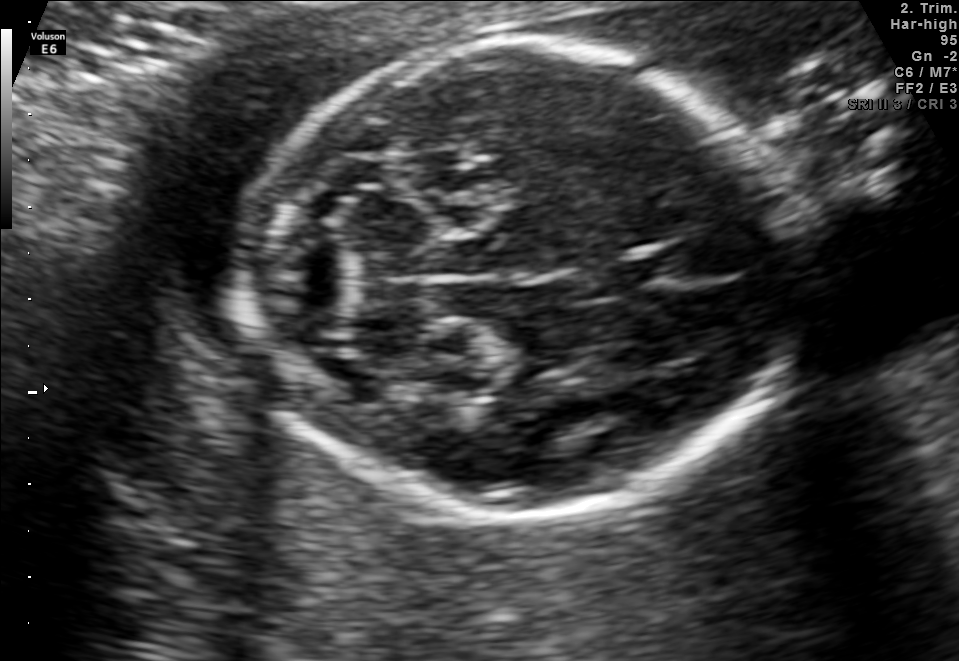
Identify the standard plane in this ultrasound image: fetal abdomen, fetal brain, fetal femur, fetal thorax, maternal cervix, or other. If it's fetal brain and one of the three standard brain planes (trans-thalamic, trans-cerebellum, trans-ventricular), name which.

Fetal brain (trans-cerebellum plane)